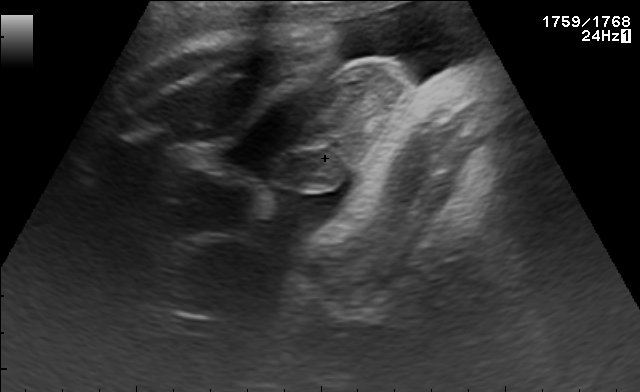
Which standard ultrasound plane is shown: fetal abdomen, fetal brain, fetal femur, fetal thorax, maternal cervix, or other? If it's fetal brain and one of the three standard brain planes (trans-thalamic, trans-cerebellum, trans-ventricular), name which.

Other